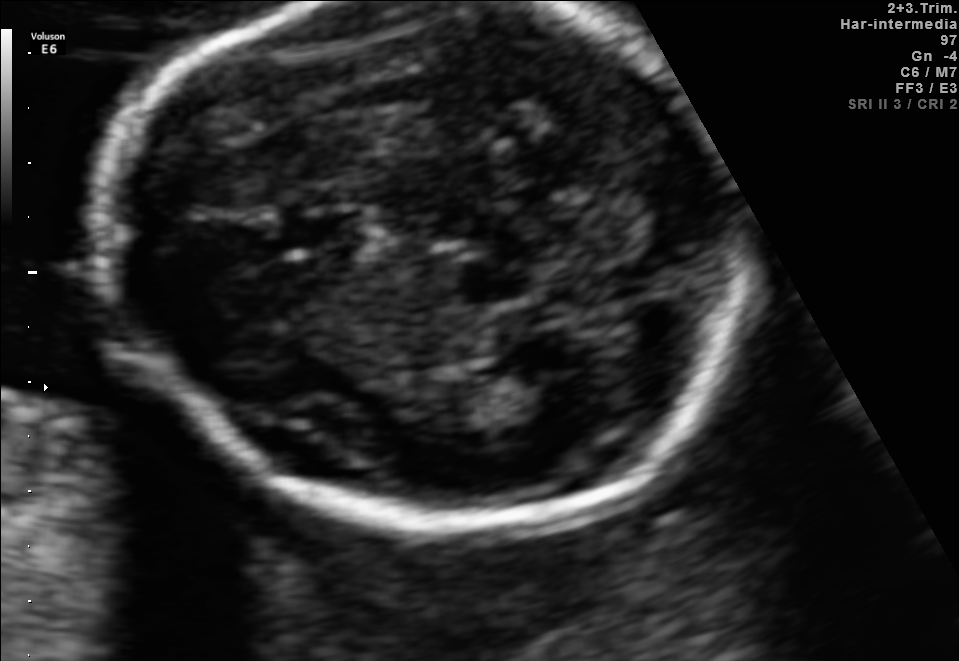
This is a 2D ultrasound frame. Does it show fetal abdomen, fetal brain, fetal femur, fetal thorax, maternal cervix, or other? If it's fetal brain and one of the three standard brain planes (trans-thalamic, trans-cerebellum, trans-ventricular), name which.

Fetal brain (trans-thalamic plane)